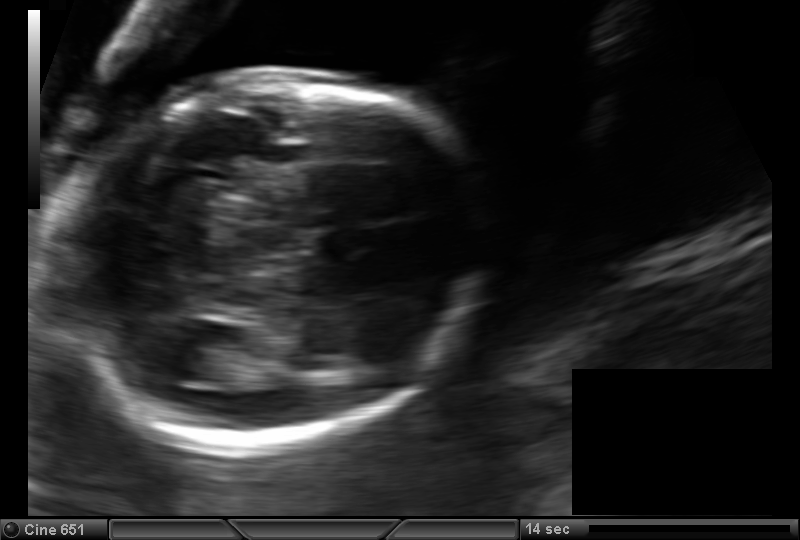
Estimate the fetal head circumference from this 2D ultrasound. Image width: 106.1 mm.

Head circumference: 166.7 mm.